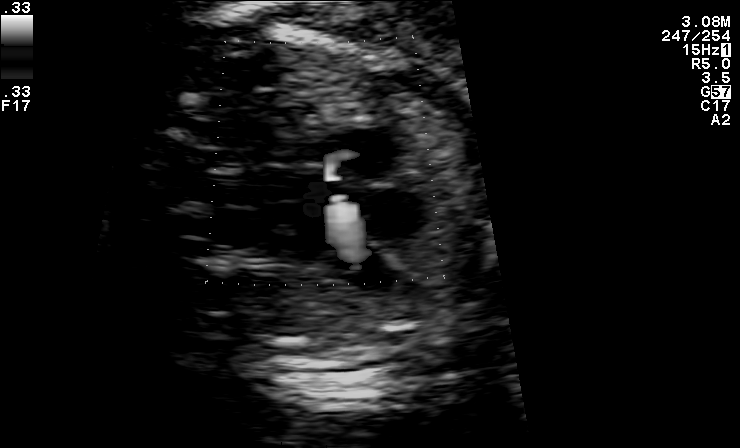
This is a 2D ultrasound frame. Does it show fetal abdomen, fetal brain, fetal femur, fetal thorax, maternal cervix, or other? If it's fetal brain and one of the three standard brain planes (trans-thalamic, trans-cerebellum, trans-ventricular), name which.

Other